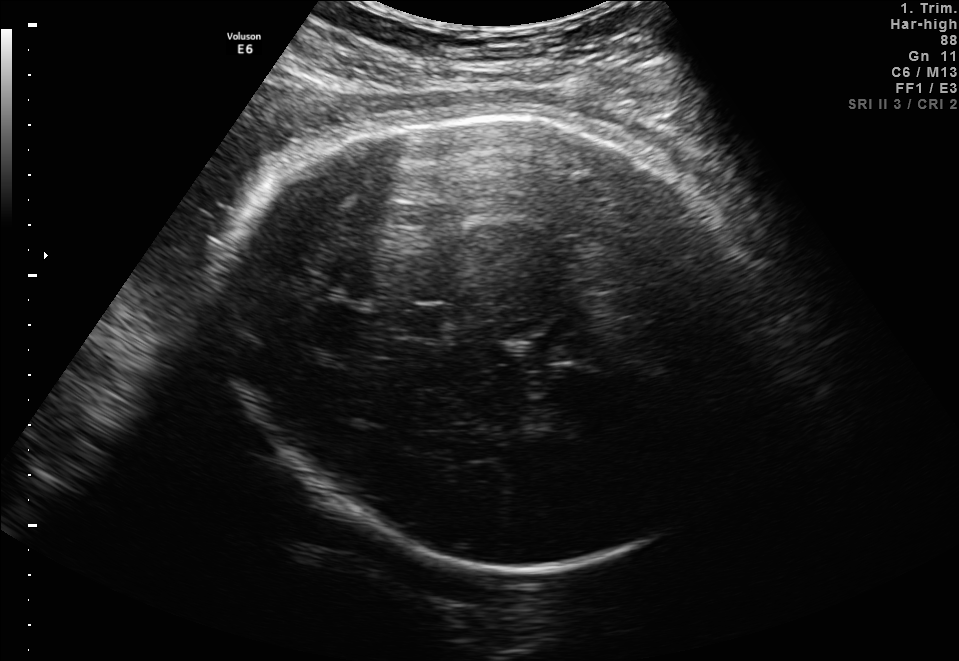
Fetal brain, trans-thalamic plane. Locate the fetal head.

Head: [214,104,777,565]